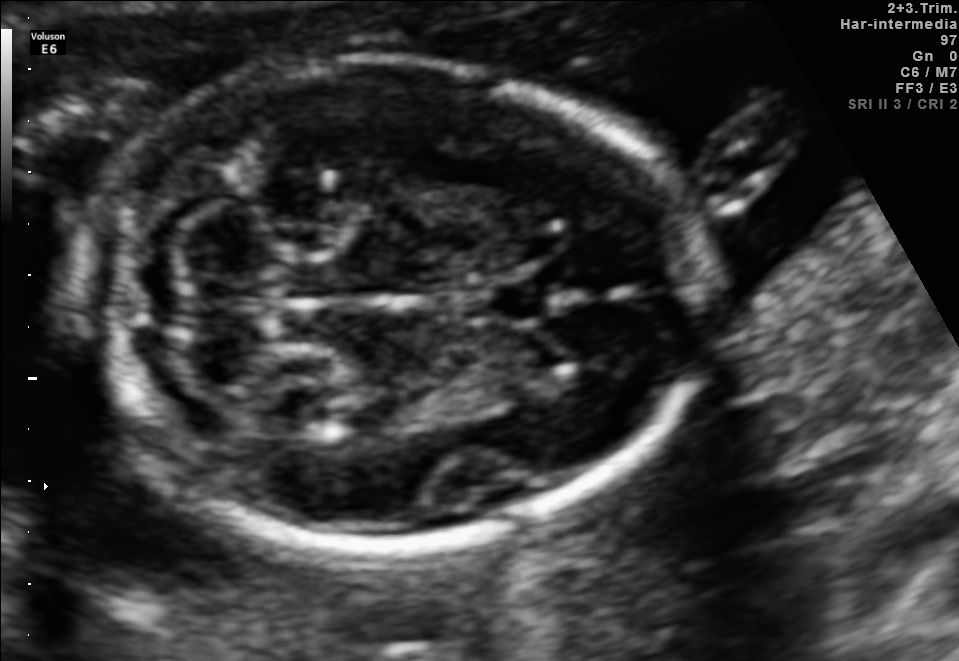
Fetal brain, trans-cerebellum plane. Give [x1,y1,x2,y2] bounding boxes for each visible structure among: fetal head, CSP, LV.

Head: [82,60,701,545]
CSP: [477,276,554,325]